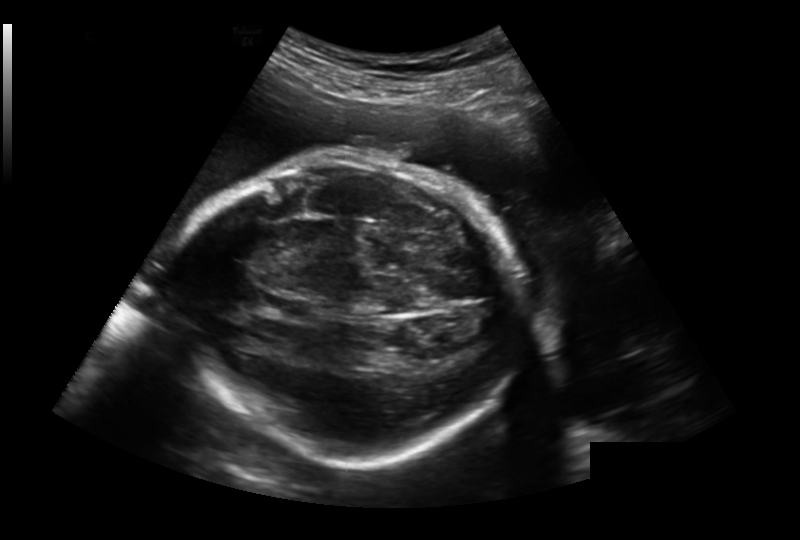
Measure the fetal head circumference shown in this ultrasound image. Image width: 206.8 mm.

Head circumference: 274.2 mm.